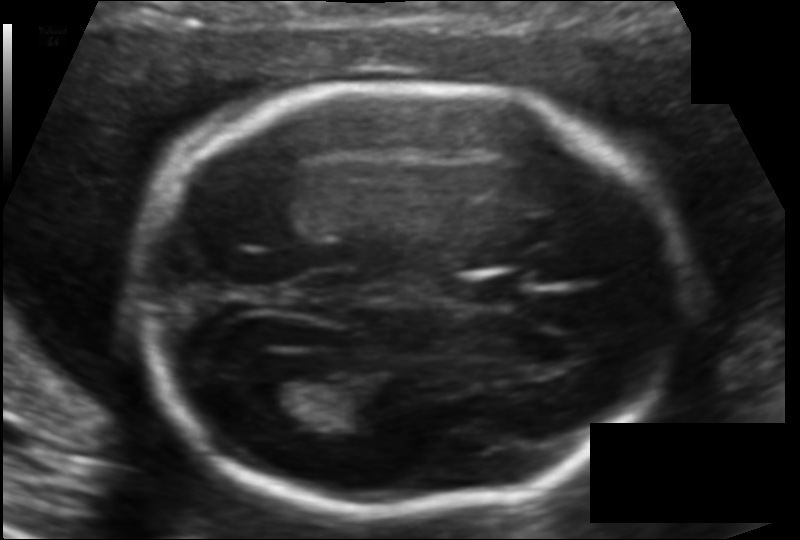
Fetal head ultrasound. Image width: 94.1 mm. Where is the lateral ventricle?

Lateral ventricle bounding box: [248,372,340,428]